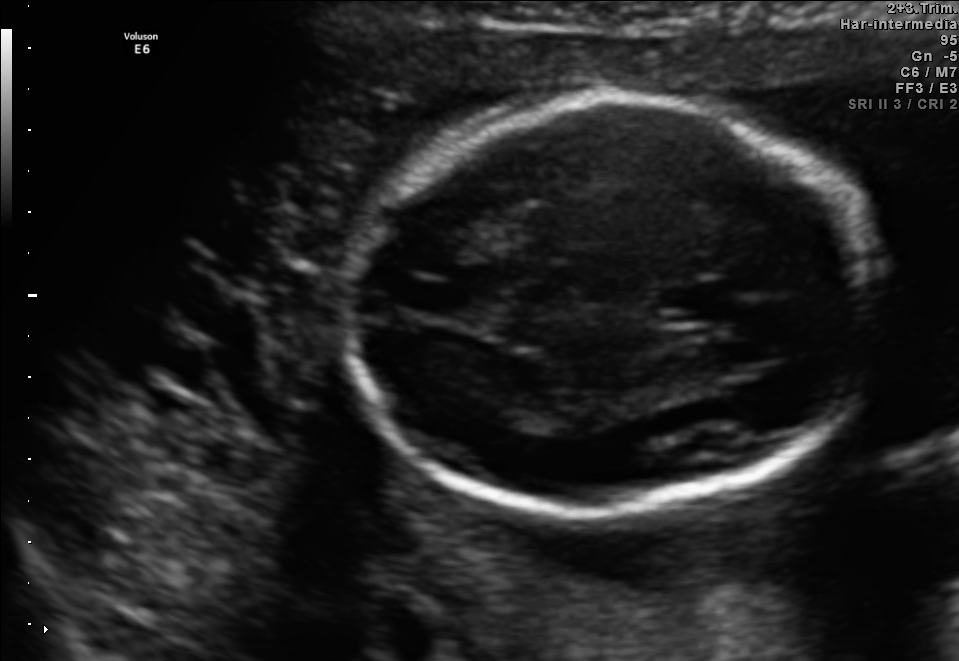
In this fetal brain, trans-thalamic plane, give the bounding box of the cavum septum pellucidum.

[660,280,730,324]